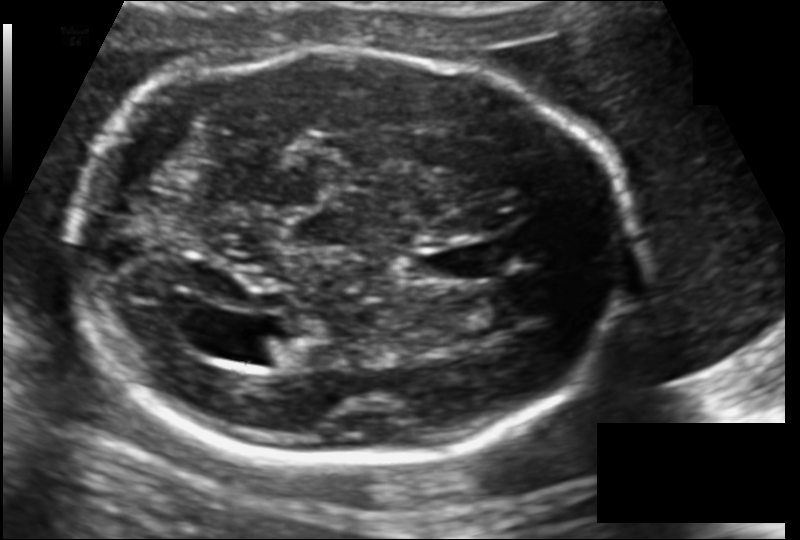
Measure the fetal head circumference shown in this ultrasound image. Image width: 110.0 mm.

Head circumference: 218.7 mm.